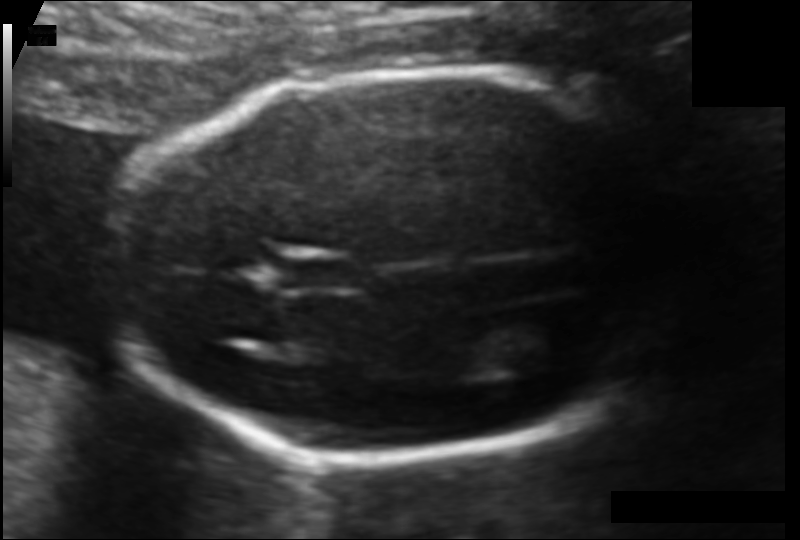
In this fetal head ultrasound, give the bounding box of the cavum septum pellucidum. Image width: 82.3 mm.

[279,259,352,288]